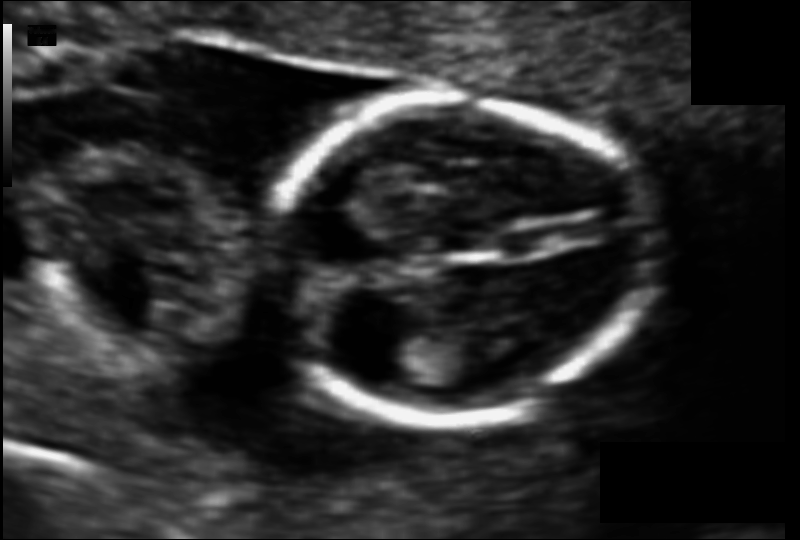
Fetal head ultrasound. Image width: 66.6 mm. Locate the fetal head.

Head: [262,100,655,419]